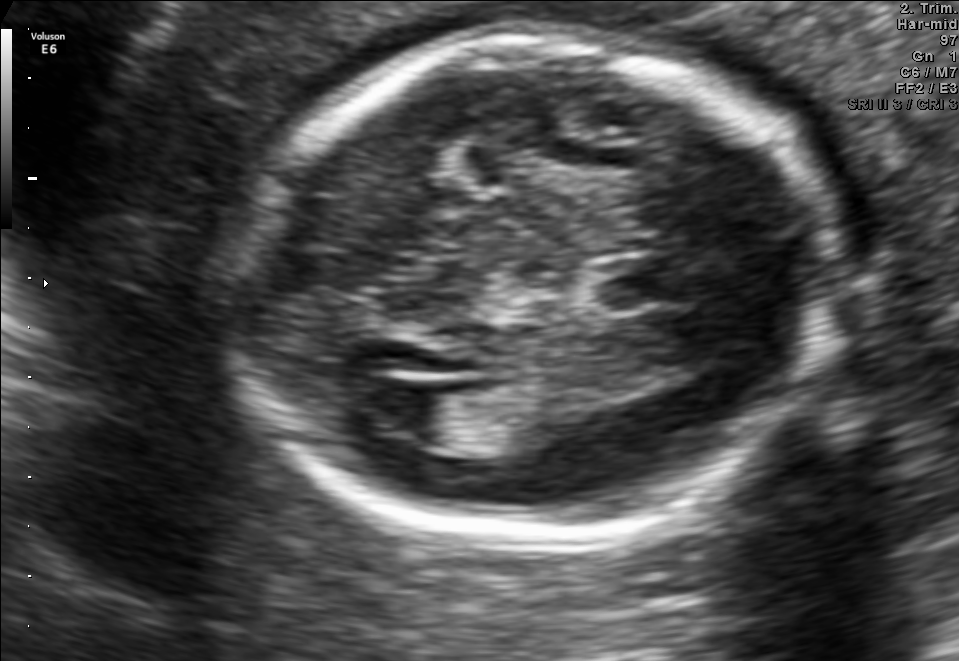
Fetal brain, trans-ventricular plane. Where is the fetal head?

Head bounding box: [222,23,859,550]